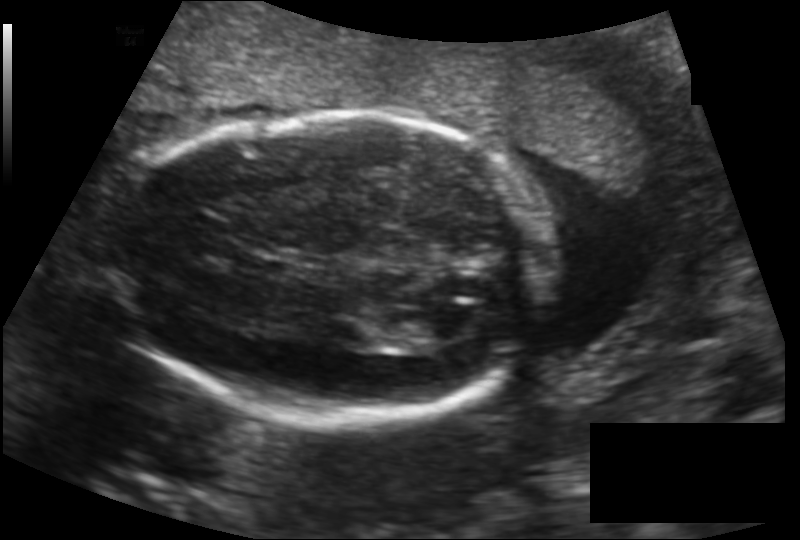
From this fetal ultrasound, estimate the head circumference (image width 116.6 mm).

Head circumference: 178.3 mm.